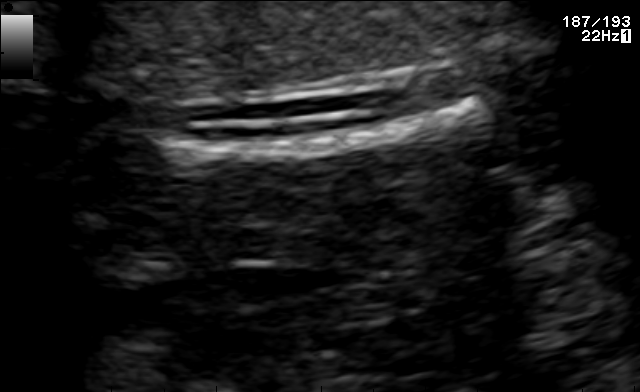
Classify this ultrasound image as one of these — fetal abdomen, fetal brain, fetal femur, fetal thorax, maternal cervix, or other. If it's fetal brain and one of the three standard brain planes (trans-thalamic, trans-cerebellum, trans-ventricular), name which.

Fetal femur